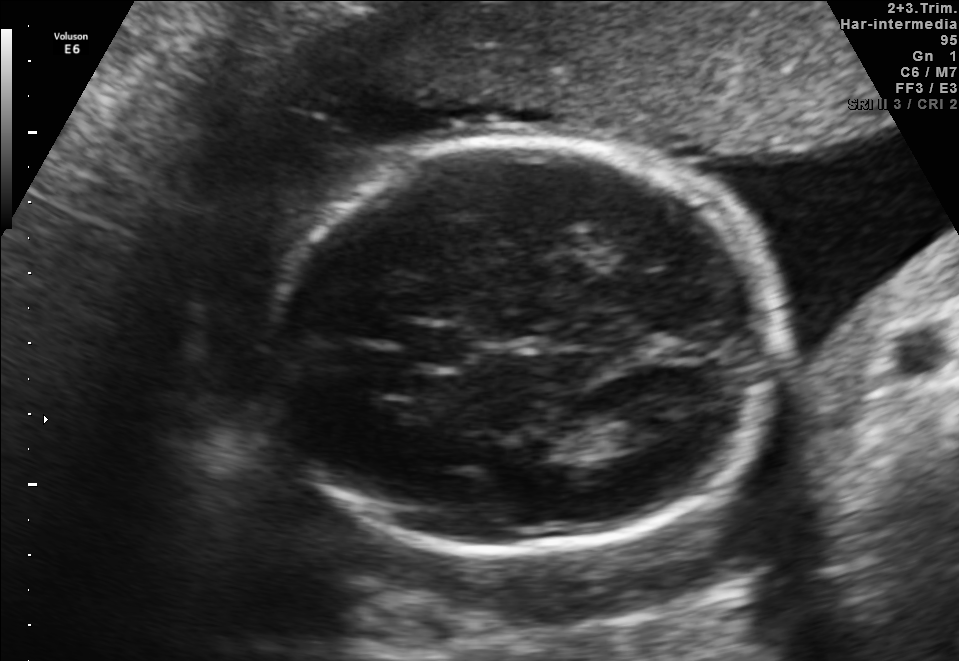
Fetal brain, trans-thalamic plane. Locate the fetal head and, if visible, the cavum septum pellucidum (CSP) and lateral ventricle (LV). Give bounding boxes as [x1,y1,x2,y2].

Head: [260,141,783,552]
CSP: [404,324,464,368]
Lateral ventricle: [606,404,678,454]